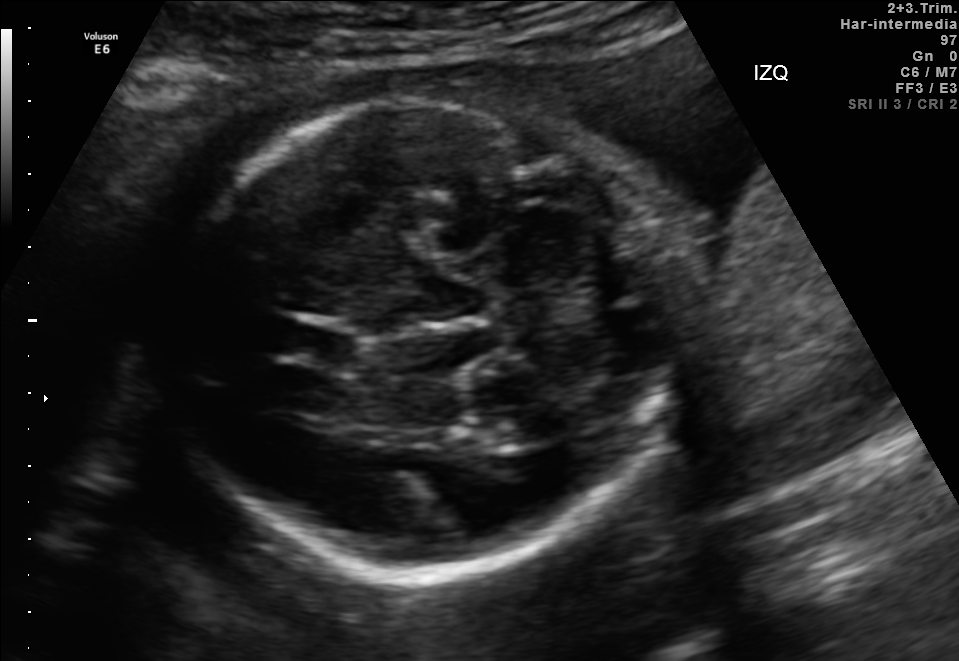
Fetal brain, trans-cerebellum plane. Where is the cavum septum pellucidum?

CSP bounding box: [278,315,362,372]